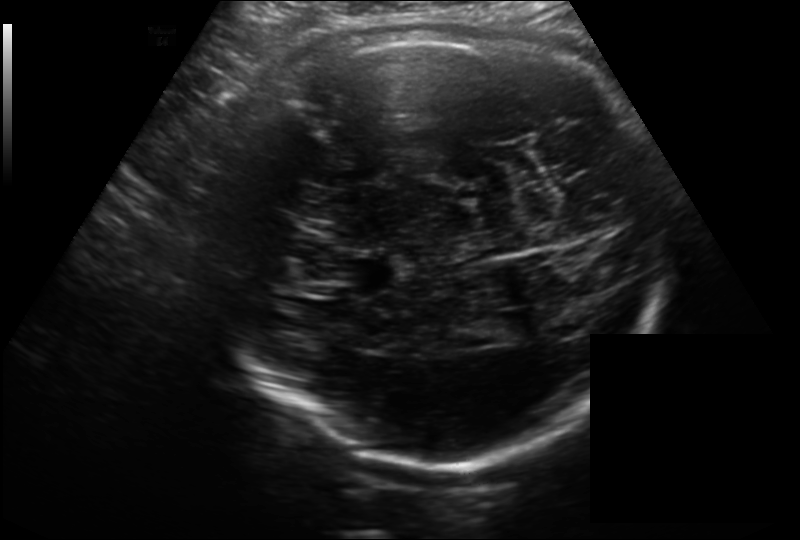
In this fetal head ultrasound, give the bounding box of the cavum septum pellucidum. Image width: 171.5 mm.

[336,254,400,293]